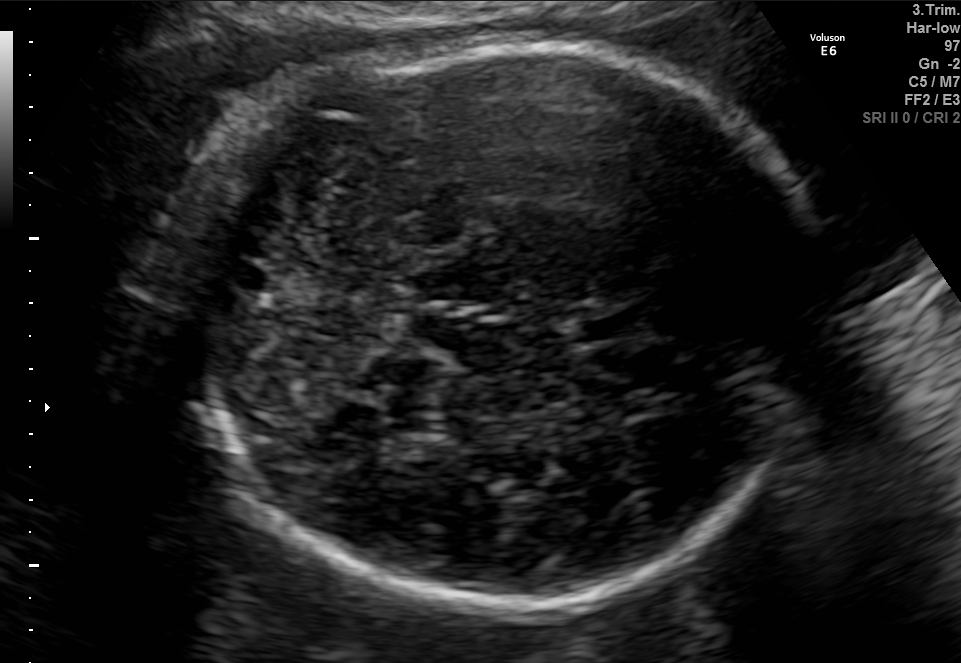
In this fetal brain, trans-cerebellum plane, give the bounding box of the cavum septum pellucidum.

[571,309,645,345]